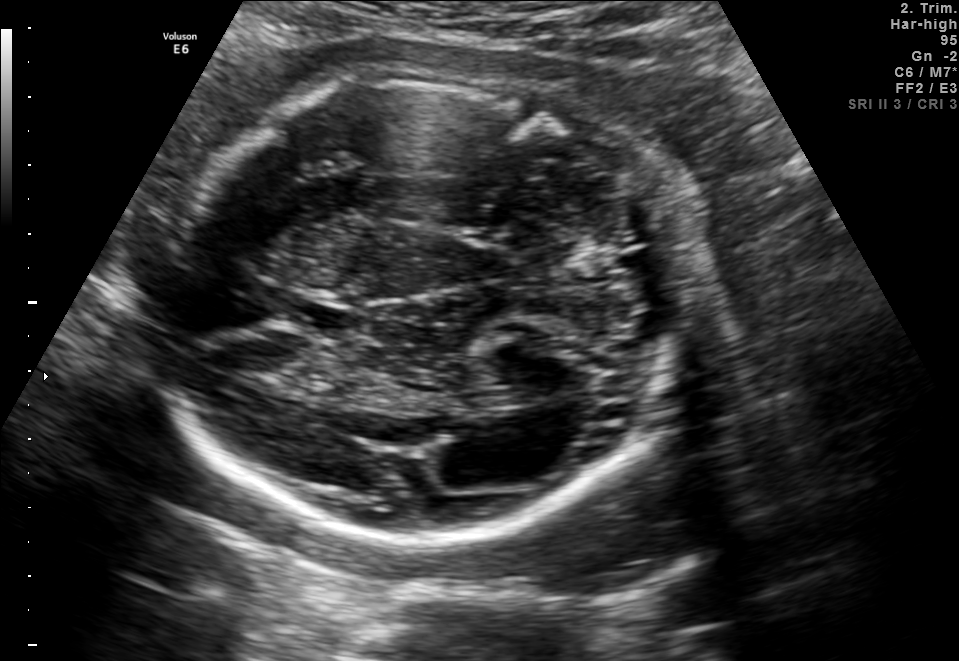
Fetal brain, trans-thalamic plane. Give [x1,y1,x2,y2] bounding boxes for each visible structure among: fetal head, CSP, LV.

Head: [156,73,679,538]
CSP: [290,300,359,341]
Lateral ventricle: [459,387,529,408]